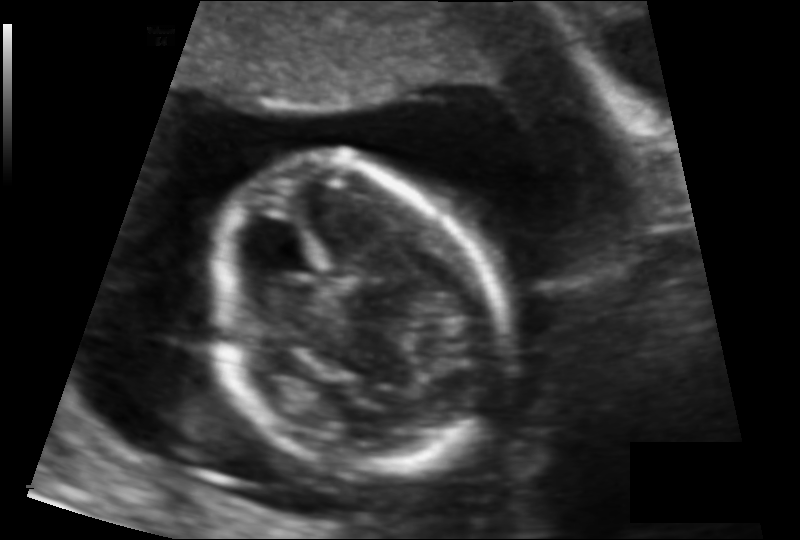
In this fetal head ultrasound, give bounding boxes for the head outline, cavum septum pellucidum (CSP), and lateral ventricle (LV), where visible. Image width: 82.6 mm.

Head: [211,157,504,473]